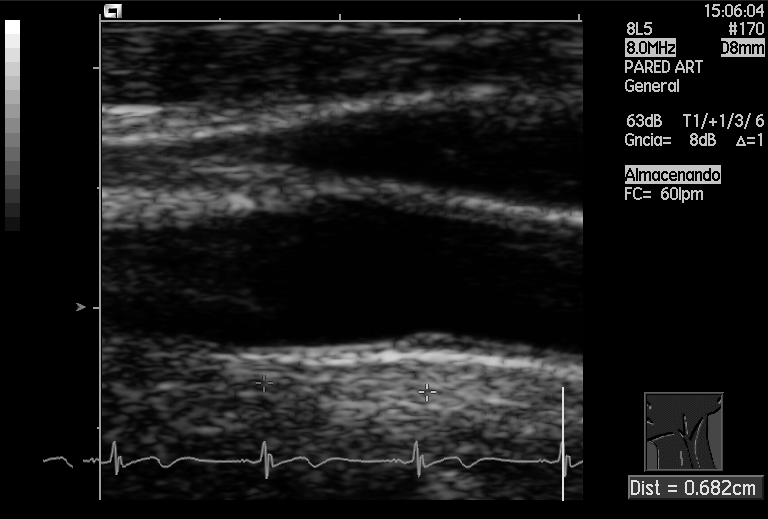
Identify the standard plane in this ultrasound image: fetal abdomen, fetal brain, fetal femur, fetal thorax, maternal cervix, or other. If it's fetal brain and one of the three standard brain planes (trans-thalamic, trans-cerebellum, trans-ventricular), name which.

Other